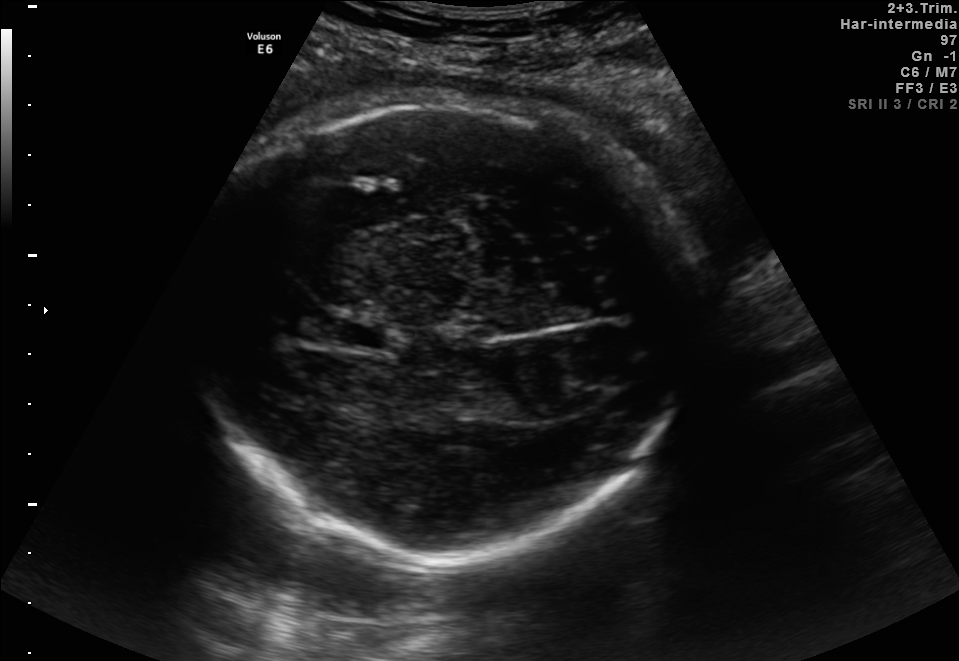
In this fetal brain, trans-thalamic plane, give bounding boxes for the head outline, cavum septum pellucidum (CSP), and lateral ventricle (LV), where visible.

Head: [188,100,689,559]
CSP: [334,318,388,350]